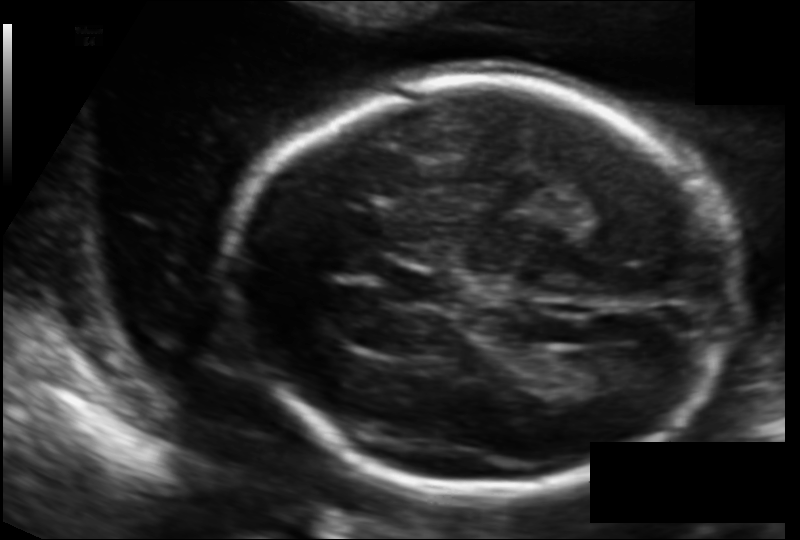
Measure the fetal head circumference shown in this ultrasound image. Image width: 100.4 mm.

Head circumference: 185.7 mm.